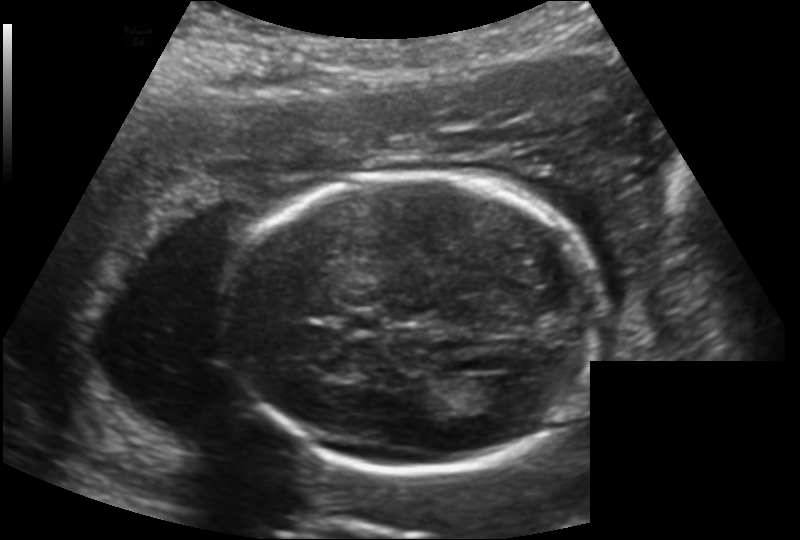
Fetal head ultrasound. Image width: 135.0 mm. Locate the fetal head.

Head: [229,175,599,471]